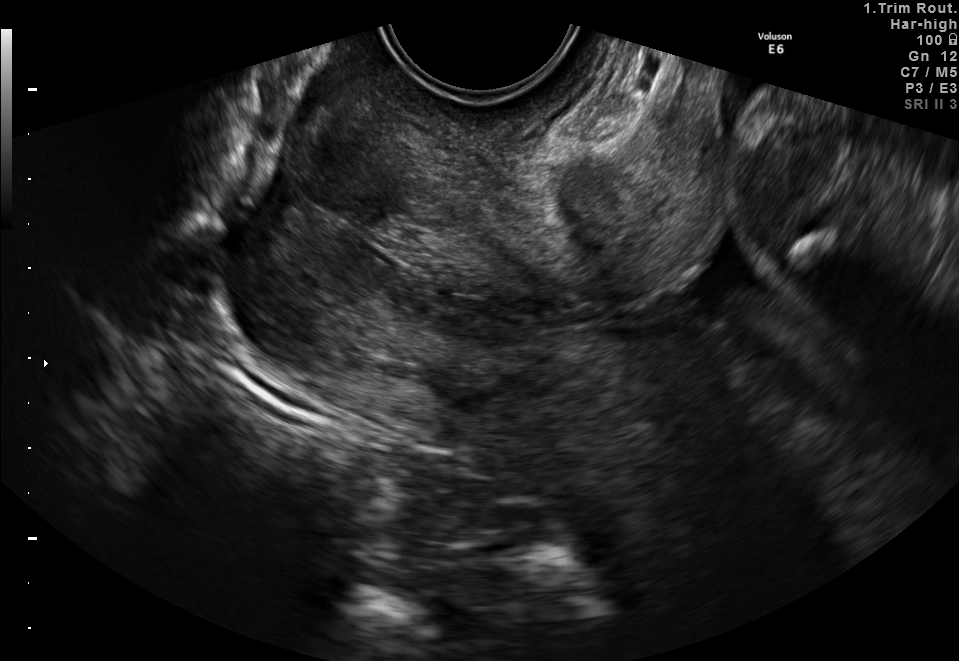
This is a 2D ultrasound frame. Does it show fetal abdomen, fetal brain, fetal femur, fetal thorax, maternal cervix, or other? If it's fetal brain and one of the three standard brain planes (trans-thalamic, trans-cerebellum, trans-ventricular), name which.

Maternal cervix